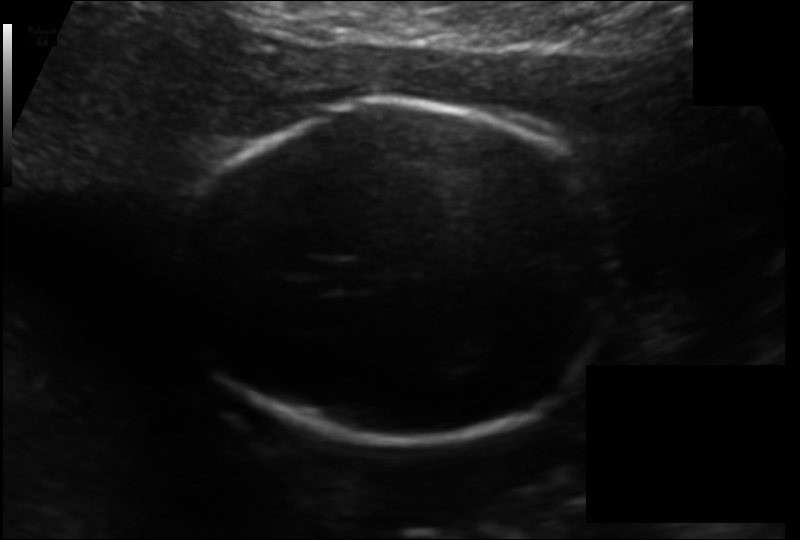
What is the fetal head circumference? Image width is 106.3 mm.

168.1 mm